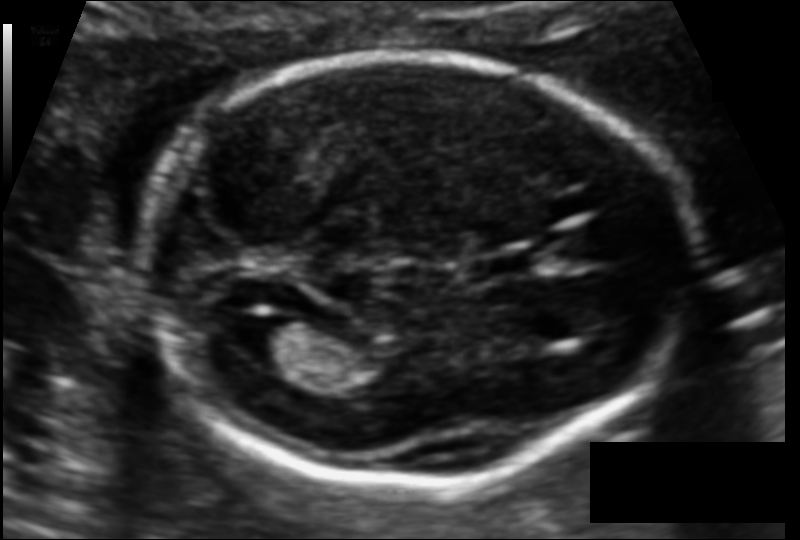
Estimate the fetal head circumference from this 2D ultrasound. Image width: 85.1 mm.

Head circumference: 168.9 mm.